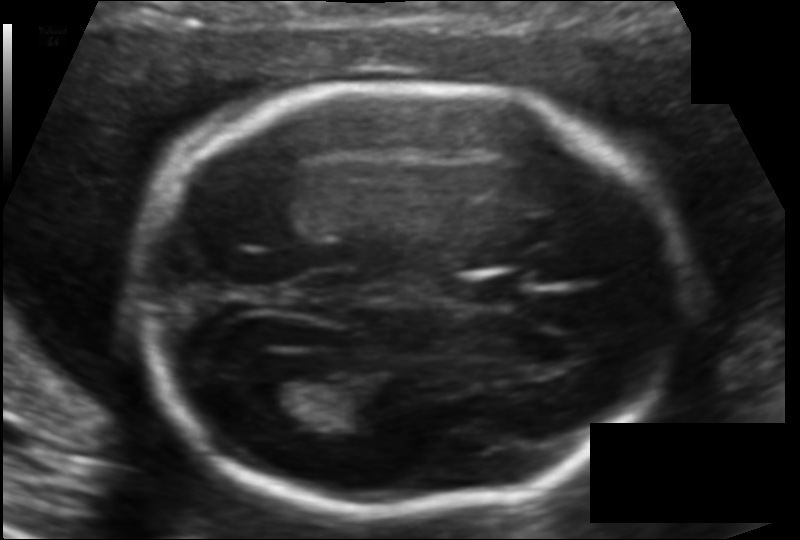
From this fetal ultrasound, estimate the head circumference (image width 94.1 mm).

Head circumference: 186.6 mm.